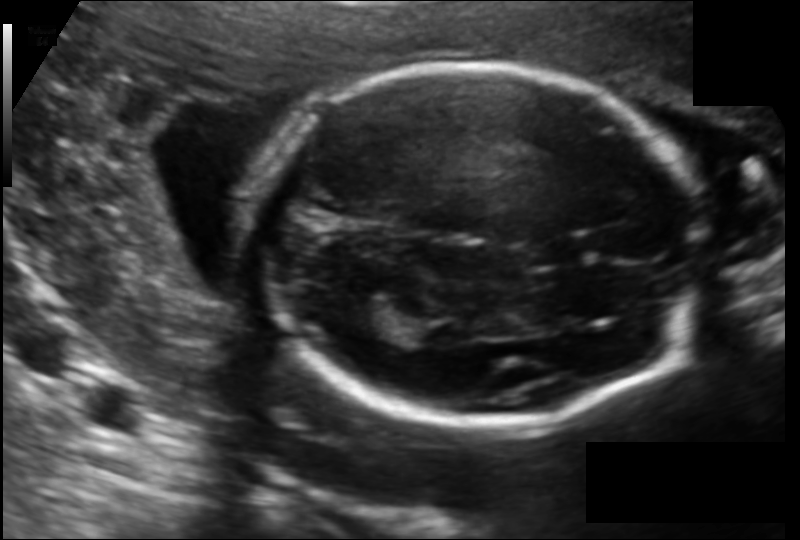
Fetal head ultrasound. Image width: 103.2 mm. Locate the cavum septum pellucidum.

CSP: [526,235,586,271]